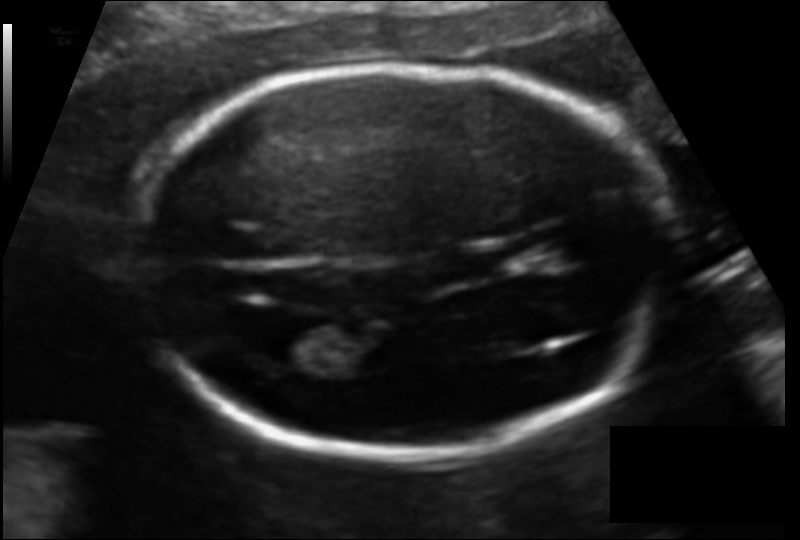
Fetal head ultrasound. Image width: 87.6 mm. Where is the fetal head?

Head bounding box: [132,65,675,454]